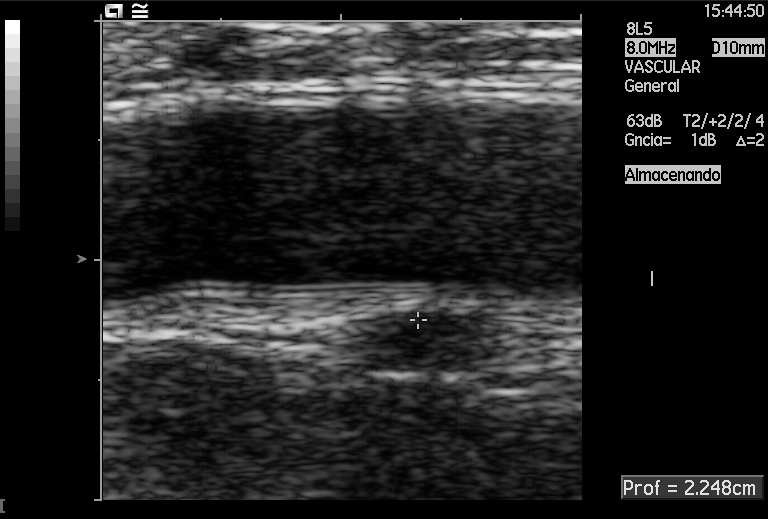
Identify the standard plane in this ultrasound image: fetal abdomen, fetal brain, fetal femur, fetal thorax, maternal cervix, or other. If it's fetal brain and one of the three standard brain planes (trans-thalamic, trans-cerebellum, trans-ventricular), name which.

Other